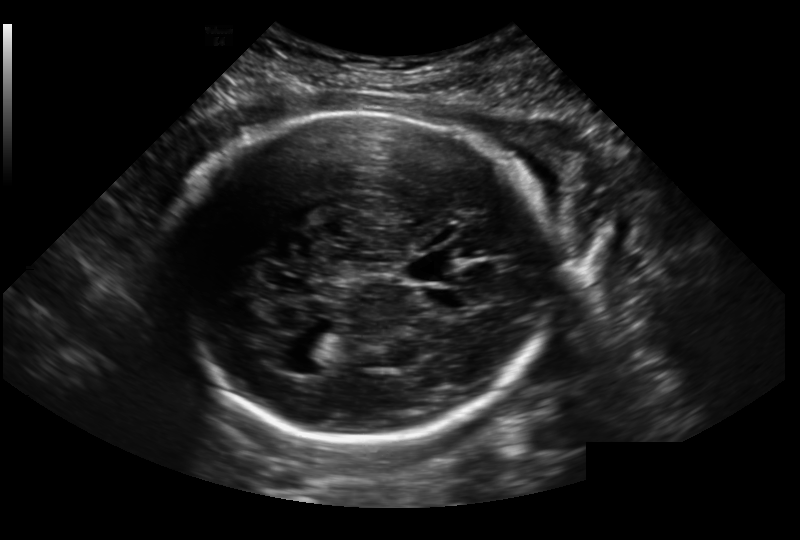
Fetal head ultrasound. Image width: 188.7 mm. Where is the cavum septum pellucidum?

CSP bounding box: [407,255,452,284]